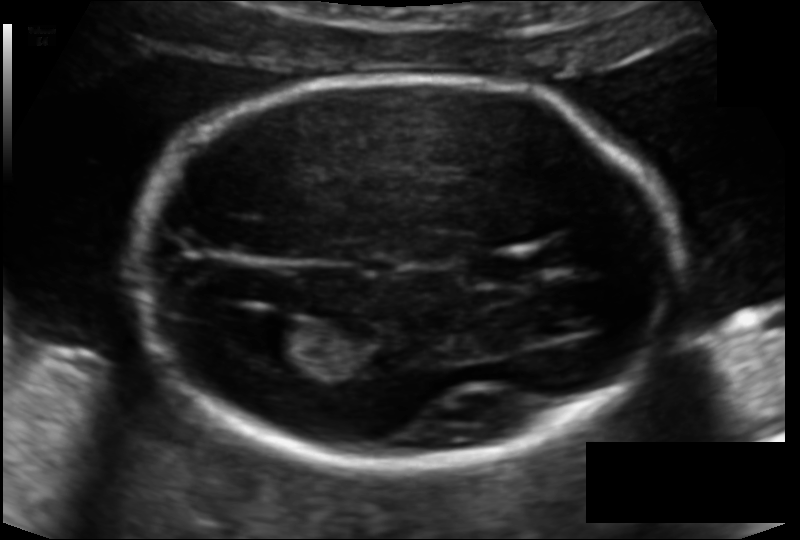
In this fetal head ultrasound, give bounding boxes for the head outline, cavum septum pellucidum (CSP), and lateral ventricle (LV), where visible. Image width: 95.2 mm.

Head: [128,76,681,462]
CSP: [466,246,547,290]
Lateral ventricle: [231,311,317,366]